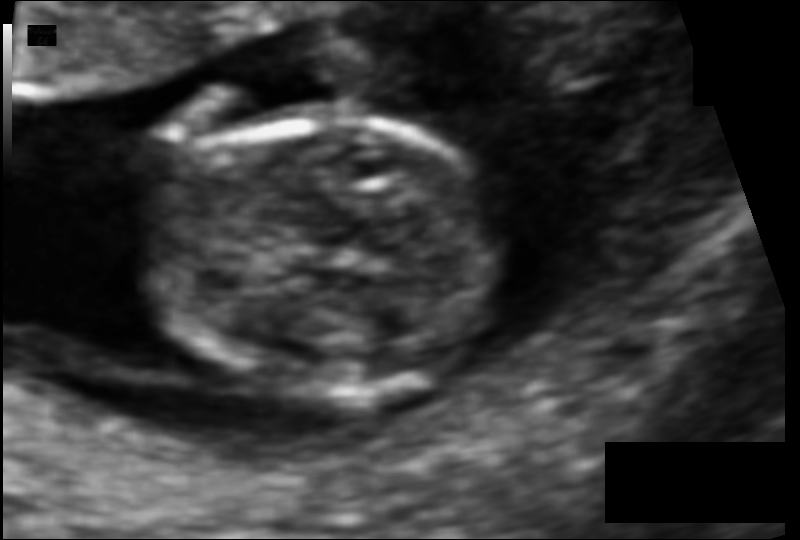
Estimate the fetal head circumference from this 2D ultrasound.

Head circumference: 73.8 mm (image width 58.2 mm).